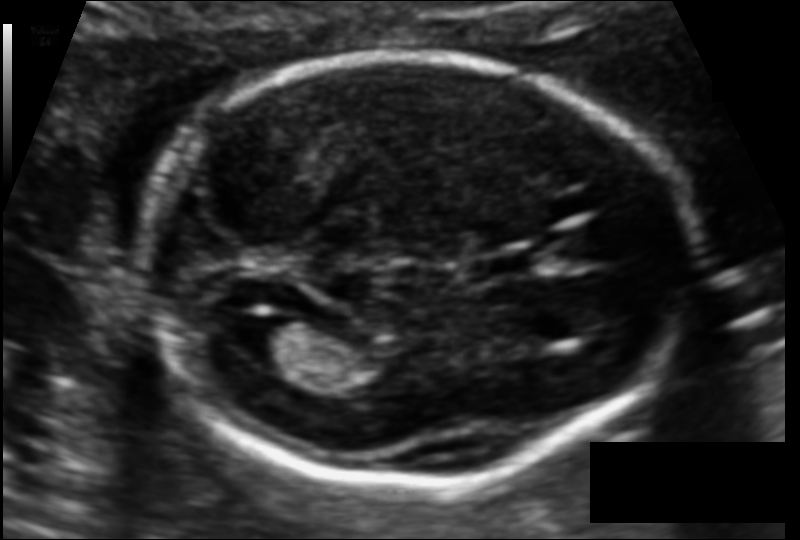
Measure the fetal head circumference shown in this ultrasound image. Image width: 85.1 mm.

Head circumference: 168.9 mm.